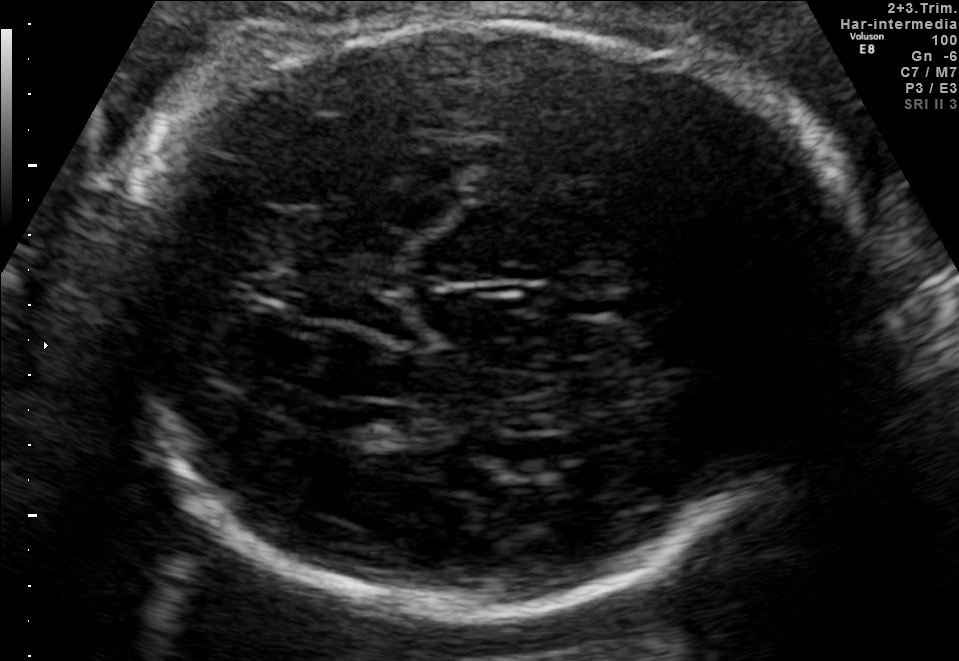
In this fetal brain, trans-thalamic plane, give the bounding box of the fetal head.

[119,19,866,616]